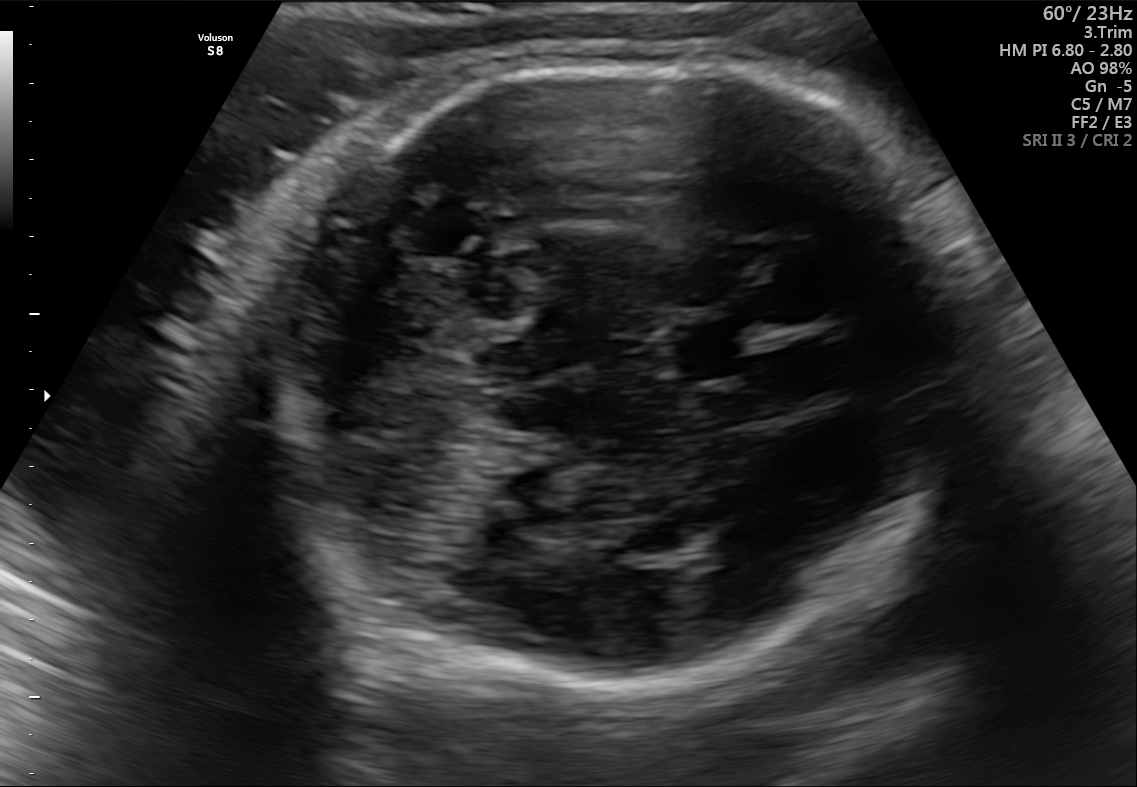
Fetal brain, trans-cerebellum plane. Where is the cavum septum pellucidum?

CSP bounding box: [656,306,764,391]